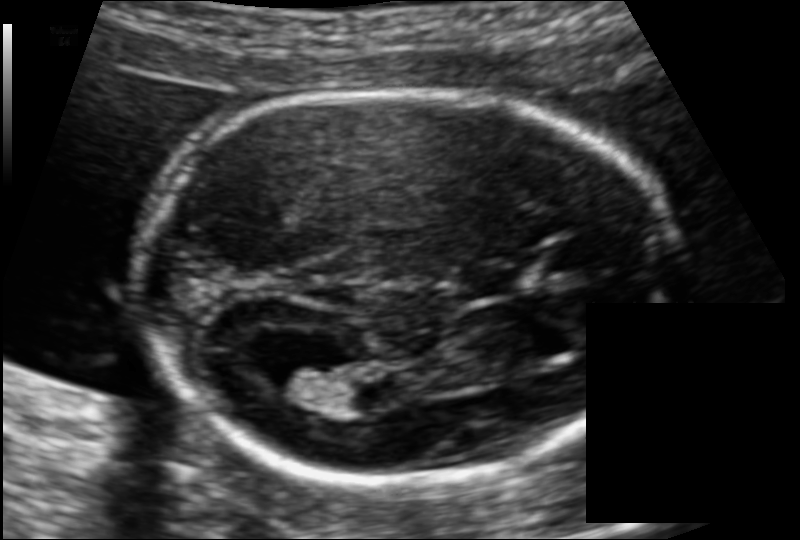
Fetal head ultrasound. Image width: 85.1 mm. Locate the cavum septum pellucidum.

CSP: [460,260,532,302]